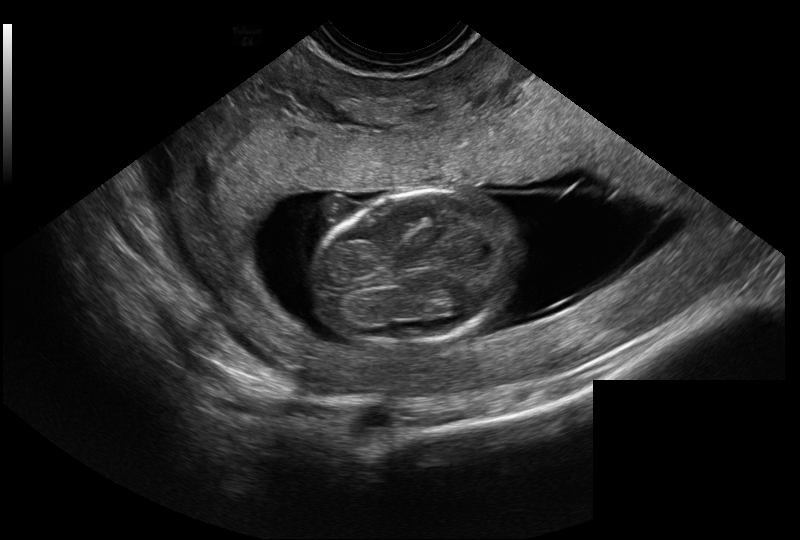
In this fetal head ultrasound, give the bounding box of the fetal head. Image width: 102.5 mm.

[317,190,521,346]